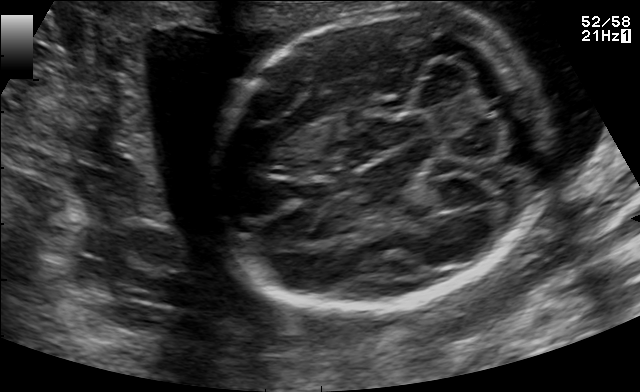
In this fetal brain, trans-cerebellum plane, give the bounding box of the cavum septum pellucidum.

[291,175,340,211]